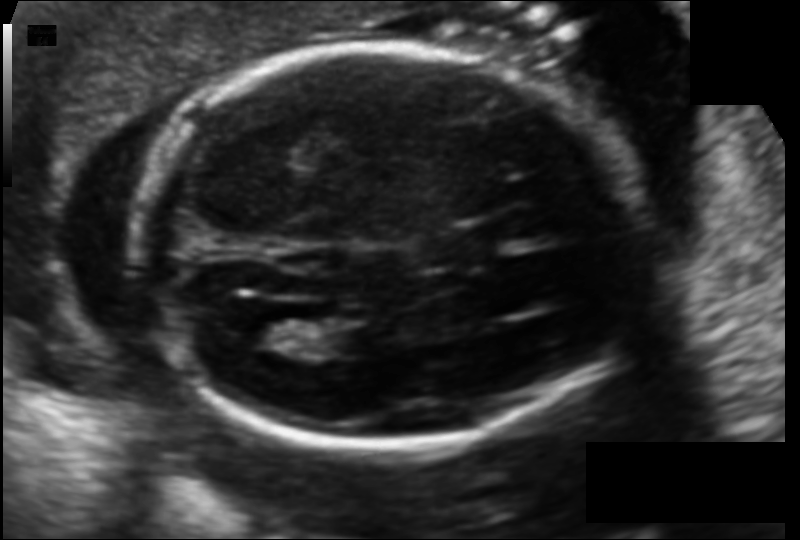
In this fetal head ultrasound, give bounding boxes for the head outline, cavum septum pellucidum (CSP), and lateral ventricle (LV), where visible. Image width: 96.5 mm.

Head: [137,45,633,451]
CSP: [421,230,485,272]
Lateral ventricle: [243,314,301,353]